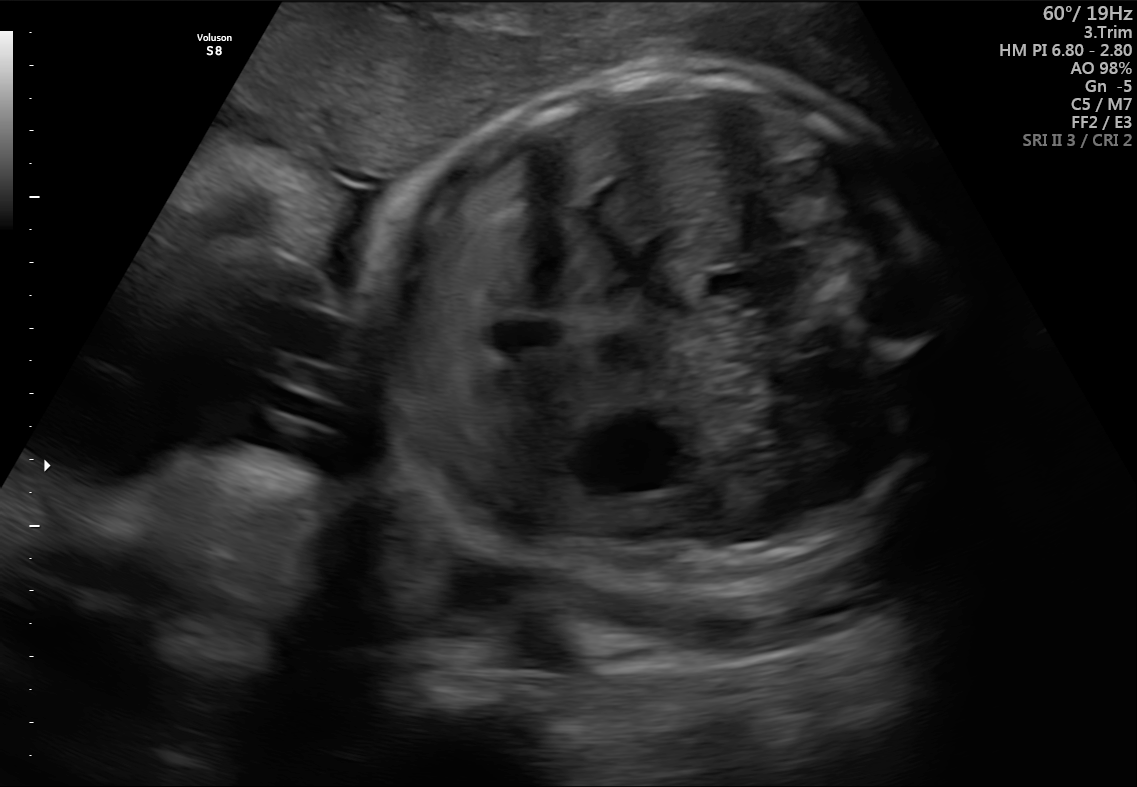
Classify this ultrasound image as one of these — fetal abdomen, fetal brain, fetal femur, fetal thorax, maternal cervix, or other. If it's fetal brain and one of the three standard brain planes (trans-thalamic, trans-cerebellum, trans-ventricular), name which.

Fetal abdomen